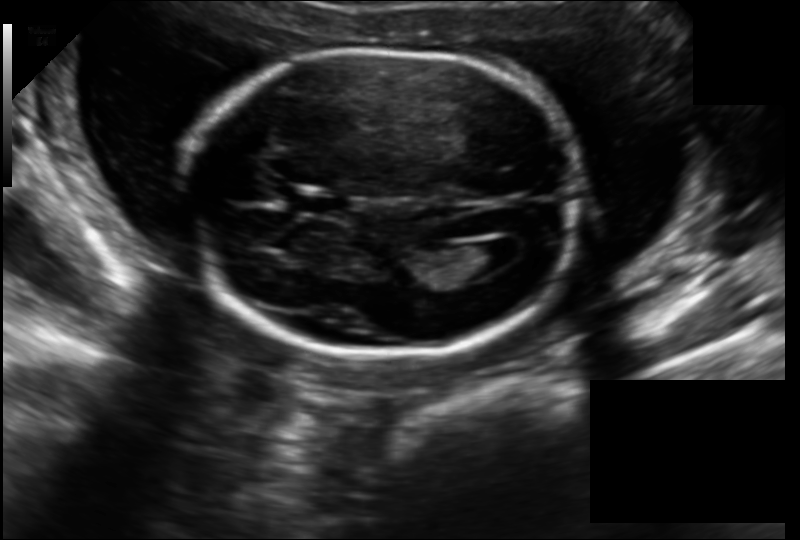
Fetal head ultrasound. Image width: 125.8 mm. Locate the lateral ventricle.

Lateral ventricle: [455,231,519,280]